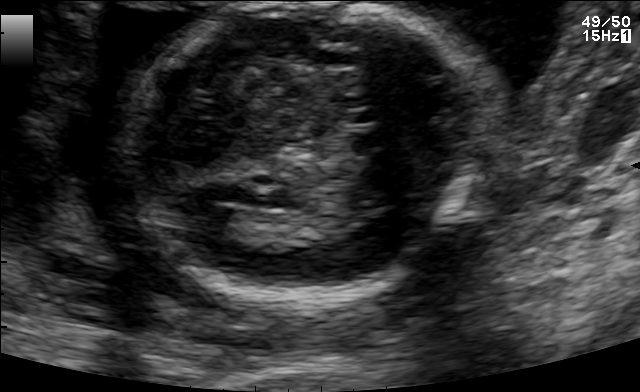
Fetal brain, trans-thalamic plane. Locate the fetal head.

Head: [133,2,467,302]